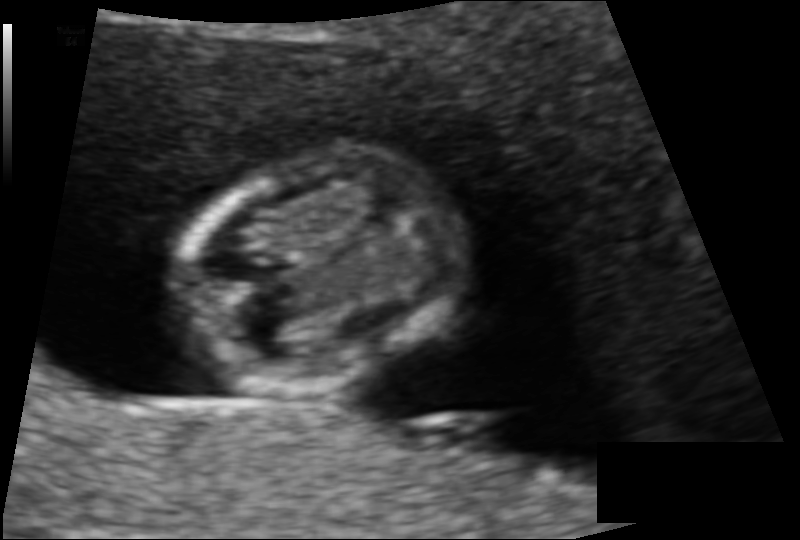
Measure the fetal head circumference shown in this ultrasound image. Image width: 68.5 mm.

Head circumference: 74.0 mm.